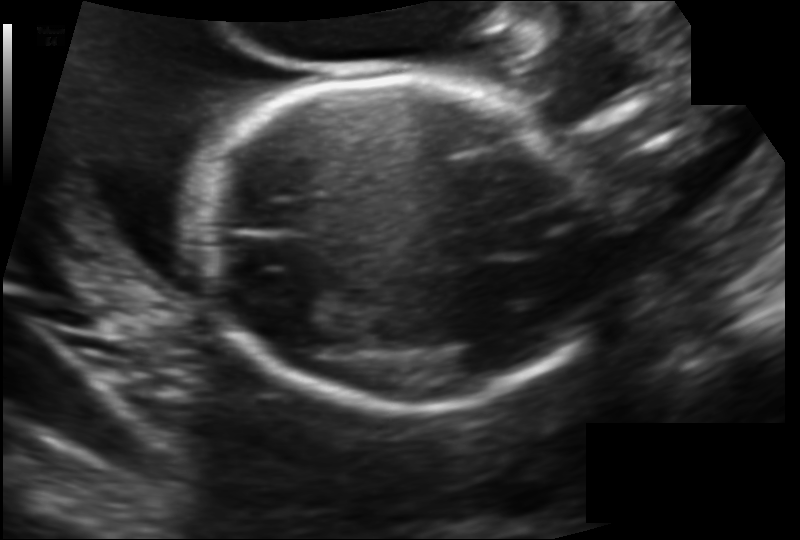
Fetal head ultrasound. Image width: 110.4 mm. Locate the fetal head and, if visible, the cavum septum pellucidum (CSP) and lateral ventricle (LV). Give bounding boxes as [x1,y1,x2,y2].

Head: [198,78,604,412]